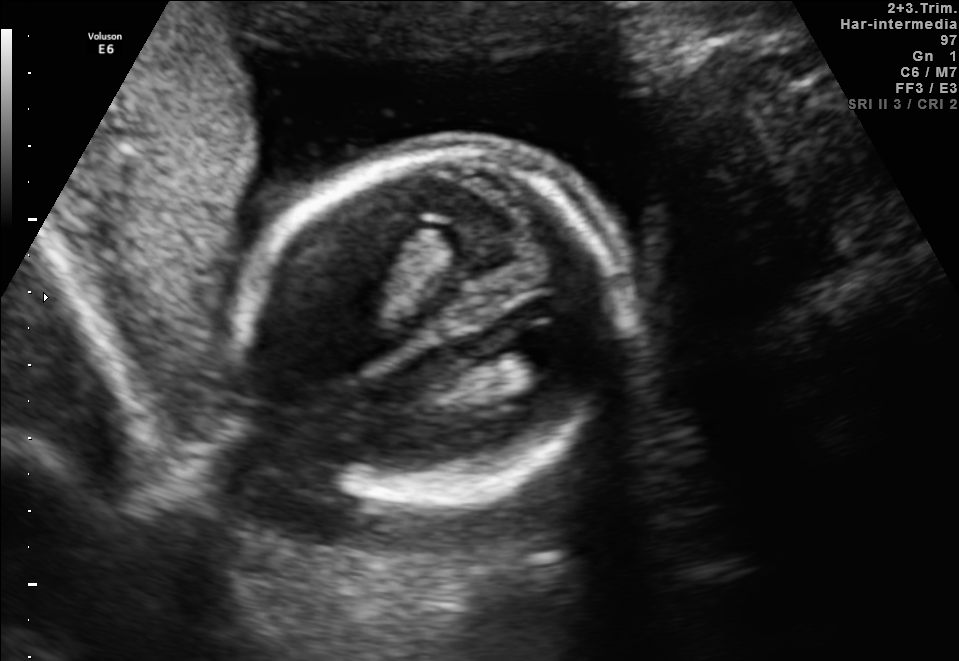
In this fetal brain, trans-ventricular plane, give the bounding box of the lateral ventricle.

[494,317,576,389]